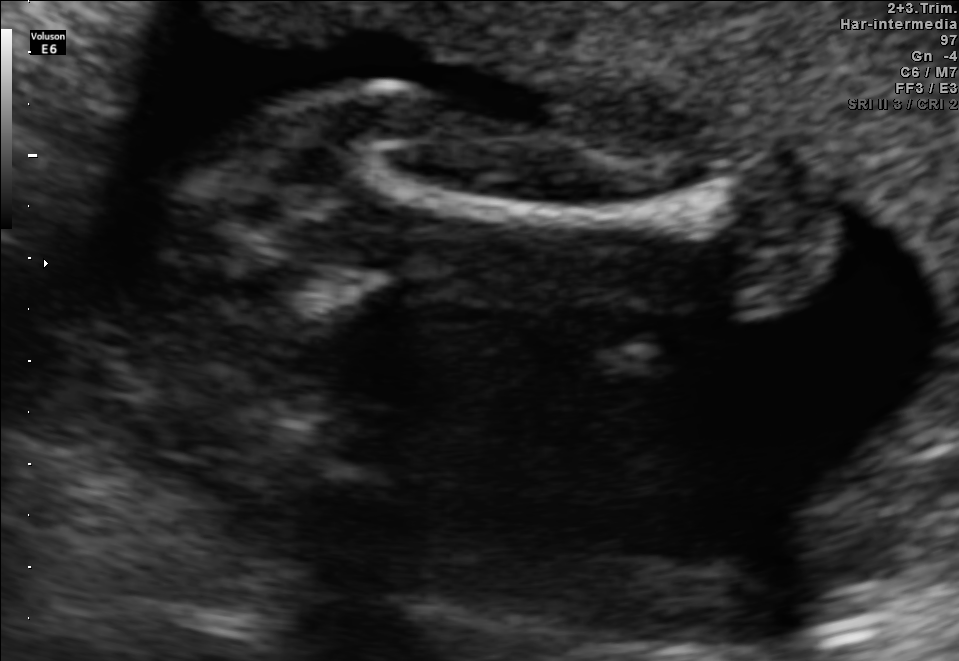
Identify the standard plane in this ultrasound image: fetal abdomen, fetal brain, fetal femur, fetal thorax, maternal cervix, or other. If it's fetal brain and one of the three standard brain planes (trans-thalamic, trans-cerebellum, trans-ventricular), name which.

Fetal femur